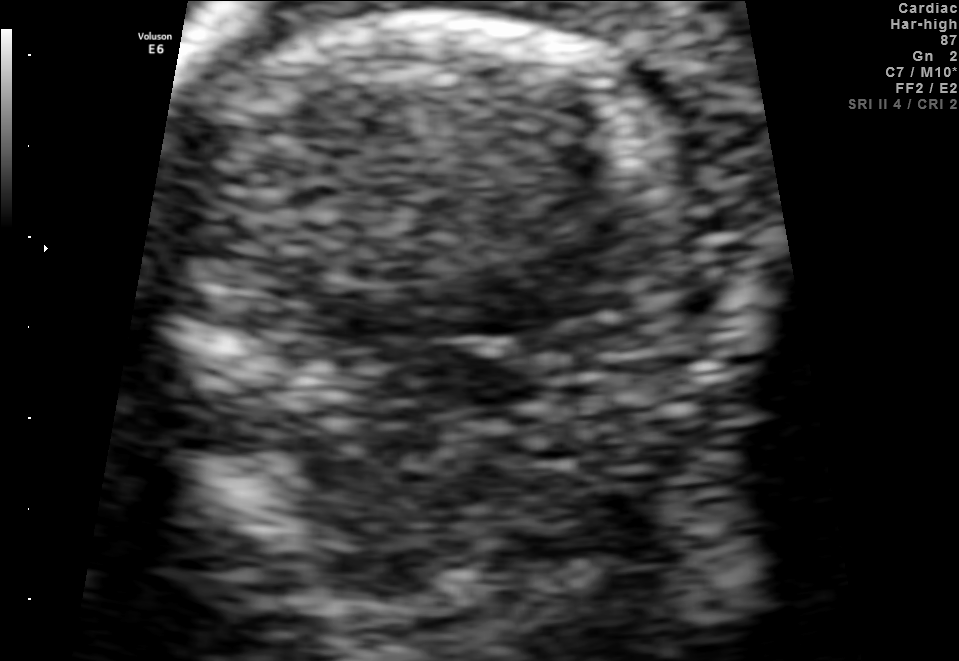
Classify this ultrasound image as one of these — fetal abdomen, fetal brain, fetal femur, fetal thorax, maternal cervix, or other. If it's fetal brain and one of the three standard brain planes (trans-thalamic, trans-cerebellum, trans-ventricular), name which.

Other